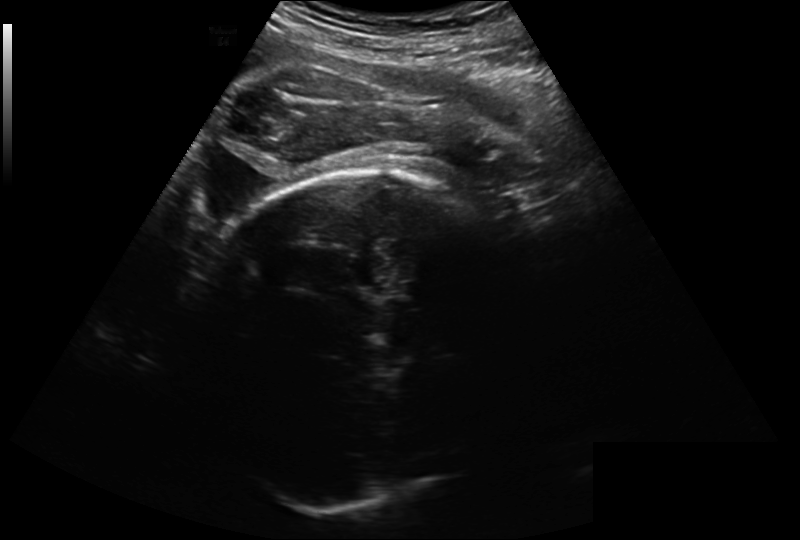
Estimate the fetal head circumference from this 2D ultrasound.

Head circumference: 293.2 mm (image width 208.2 mm).